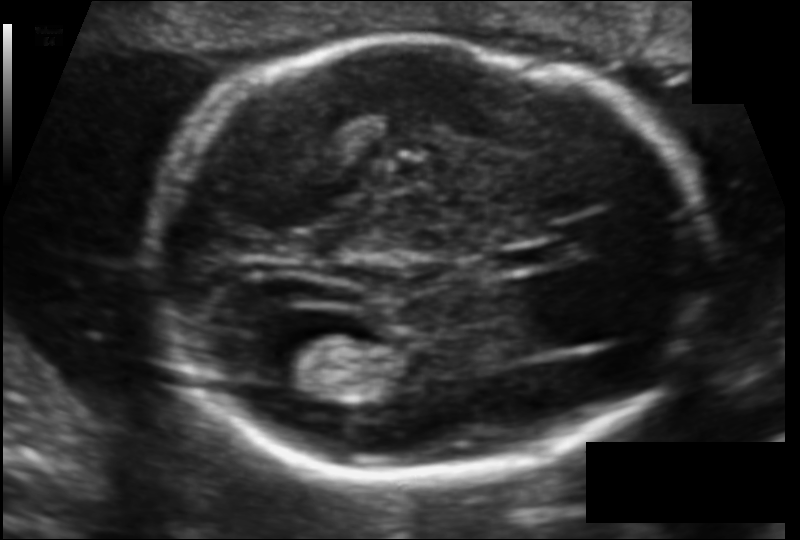
Fetal head ultrasound. Image width: 84.9 mm. Where is the lateral ventricle?

Lateral ventricle bounding box: [252,335,343,390]